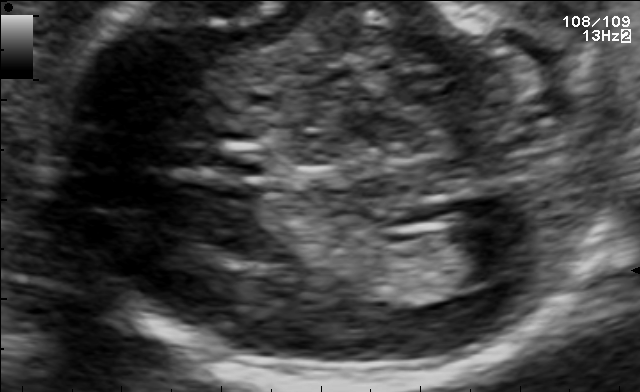
This is a 2D ultrasound frame. Does it show fetal abdomen, fetal brain, fetal femur, fetal thorax, maternal cervix, or other? If it's fetal brain and one of the three standard brain planes (trans-thalamic, trans-cerebellum, trans-ventricular), name which.

Fetal brain (trans-ventricular plane)